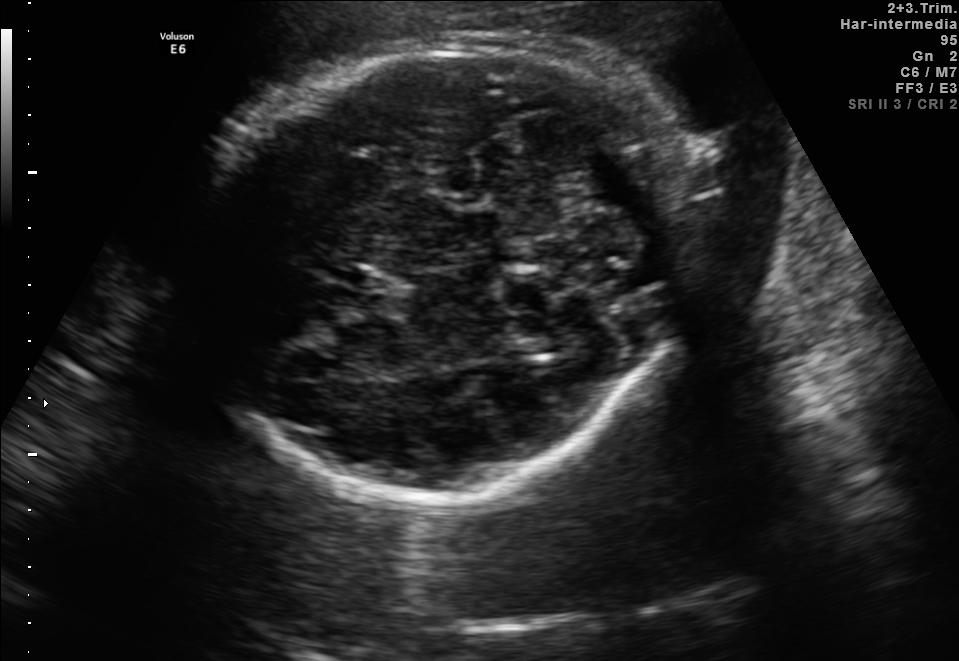
Fetal brain, trans-cerebellum plane. Locate the fetal head and, if visible, the cavum septum pellucidum (CSP) and lateral ventricle (LV). Give bounding boxes as [x1,y1,x2,y2].

Head: [193,41,690,496]